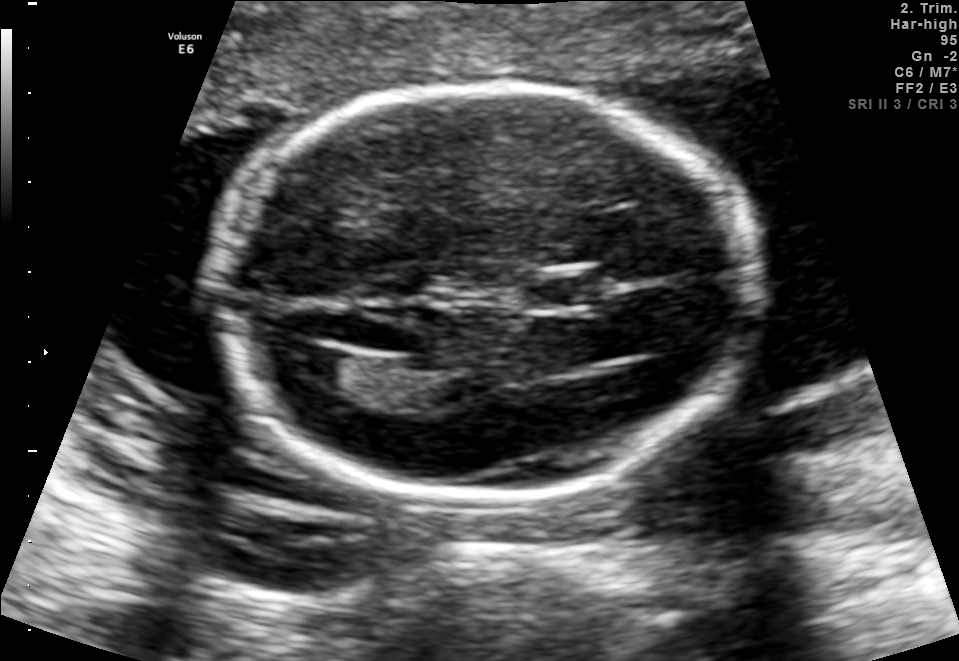
In this fetal brain, trans-ventricular plane, give the bounding box of the lateral ventricle.

[276,341,358,391]